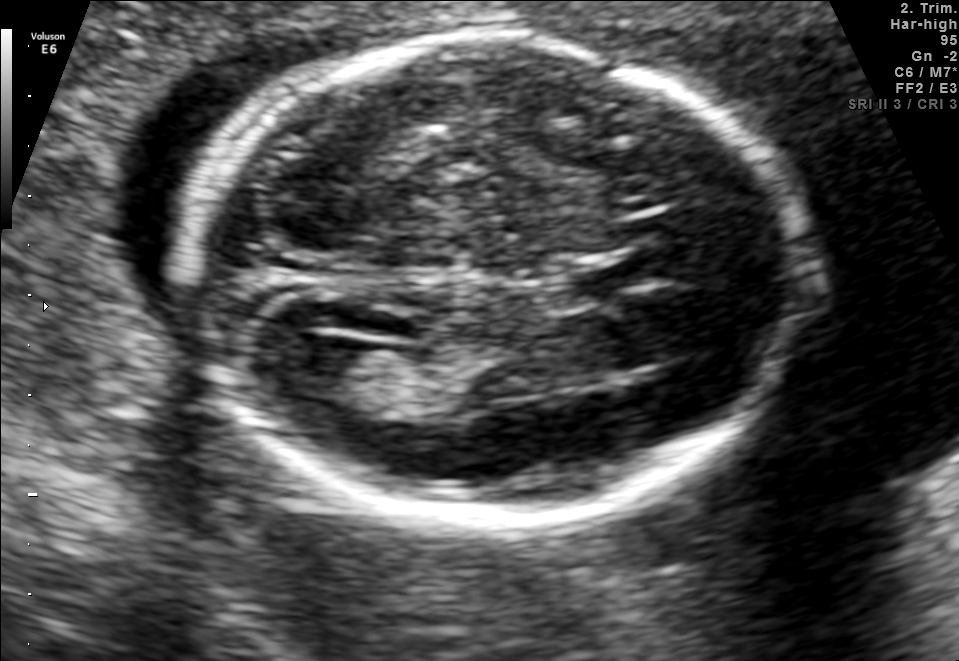
Fetal brain, trans-ventricular plane. Locate the fetal head.

Head: [173,30,822,533]